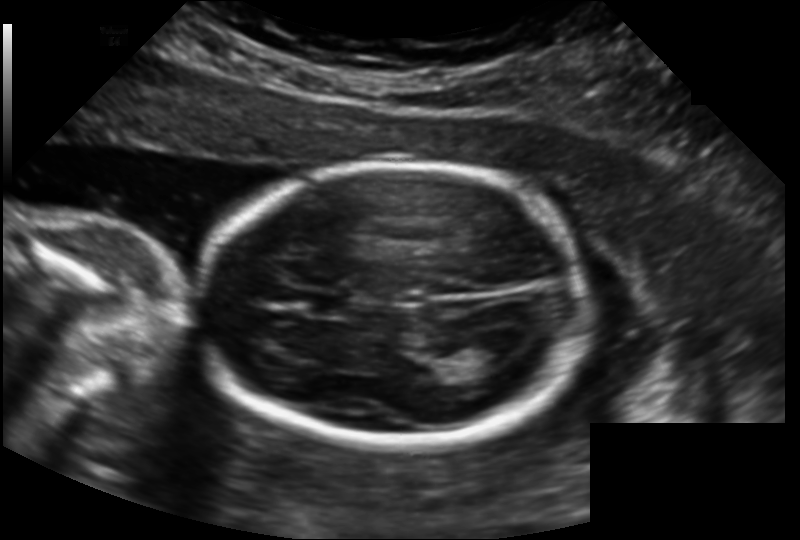
In this fetal head ultrasound, give the bounding box of the cavum septum pellucidum. Image width: 126.2 mm.

[310,291,355,319]